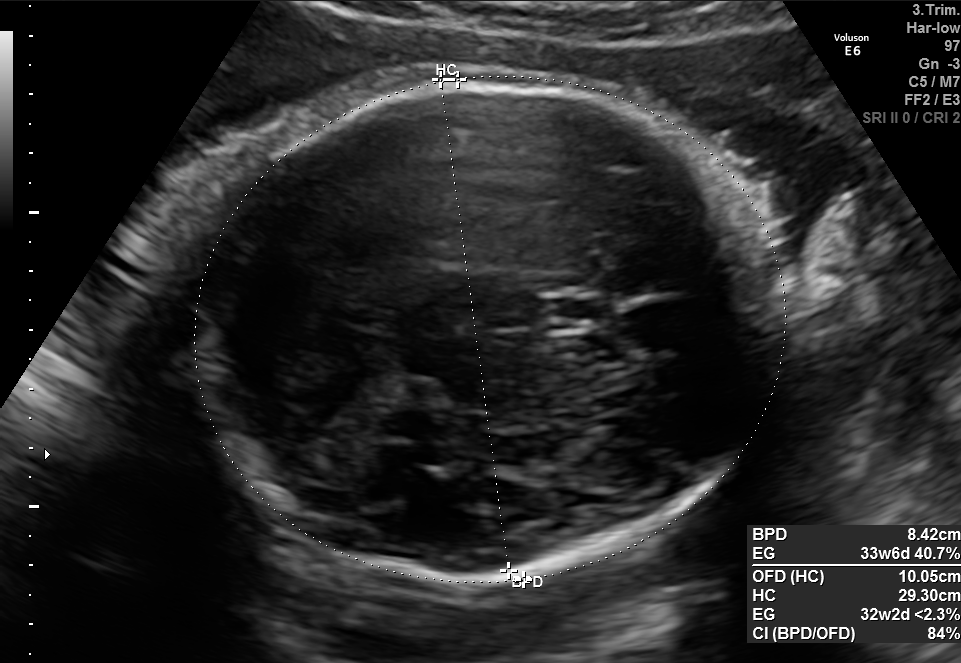
Fetal brain, trans-thalamic plane. Locate the fetal head and, if visible, the cavum septum pellucidum (CSP) and lateral ventricle (LV). Give bounding boxes as [x1,y1,x2,y2].

Head: [193,73,786,582]
CSP: [540,294,616,331]